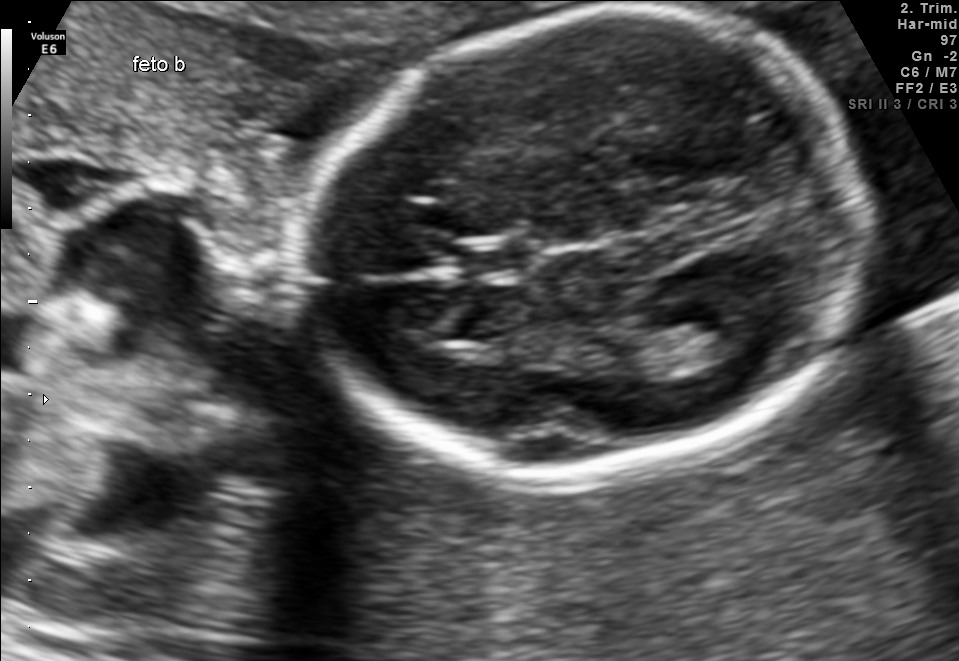
Fetal brain, trans-thalamic plane. Where is the lateral ventricle?

Lateral ventricle bounding box: [668,306,758,374]